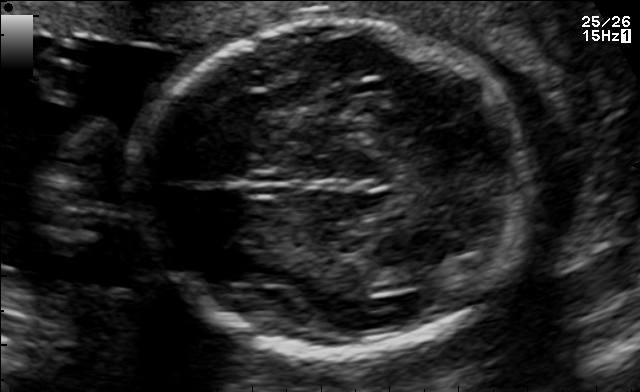
In this fetal brain, trans-thalamic plane, give bounding boxes for the head outline, cavum septum pellucidum (CSP), and lateral ventricle (LV), where visible.

Head: [137,23,523,354]